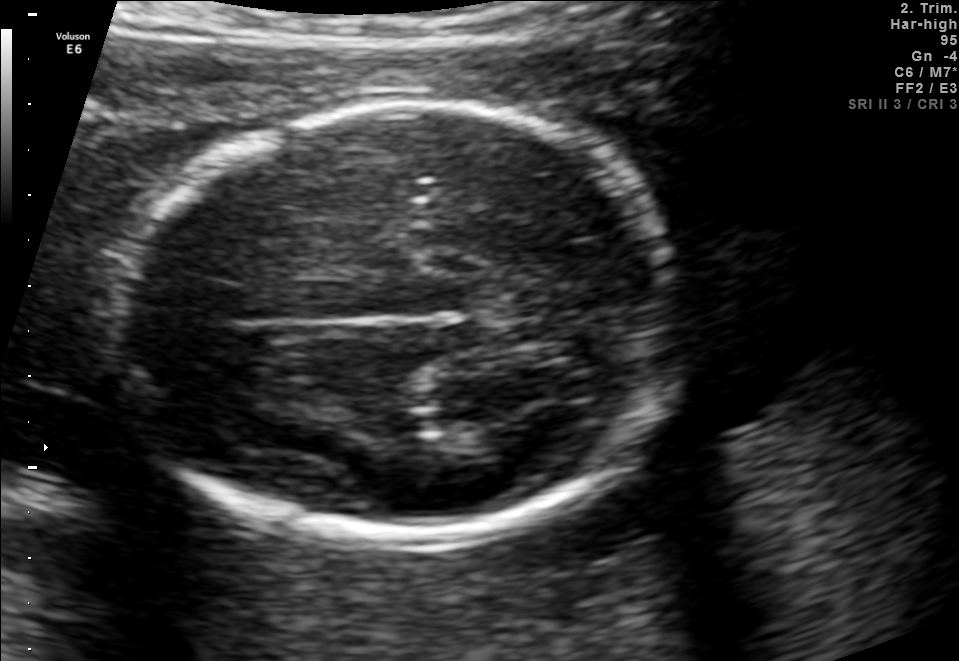
Which standard ultrasound plane is shown: fetal abdomen, fetal brain, fetal femur, fetal thorax, maternal cervix, or other? If it's fetal brain and one of the three standard brain planes (trans-thalamic, trans-cerebellum, trans-ventricular), name which.

Fetal brain (trans-thalamic plane)